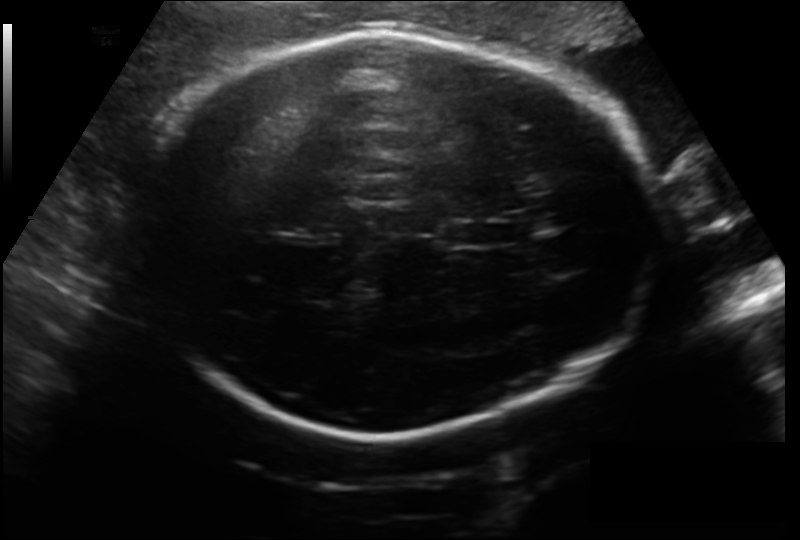
In this fetal head ultrasound, give bounding boxes for the head outline, cavum septum pellucidum (CSP), and lateral ventricle (LV), where visible. Image width: 158.8 mm.

Head: [145,31,655,434]
CSP: [447,220,501,248]